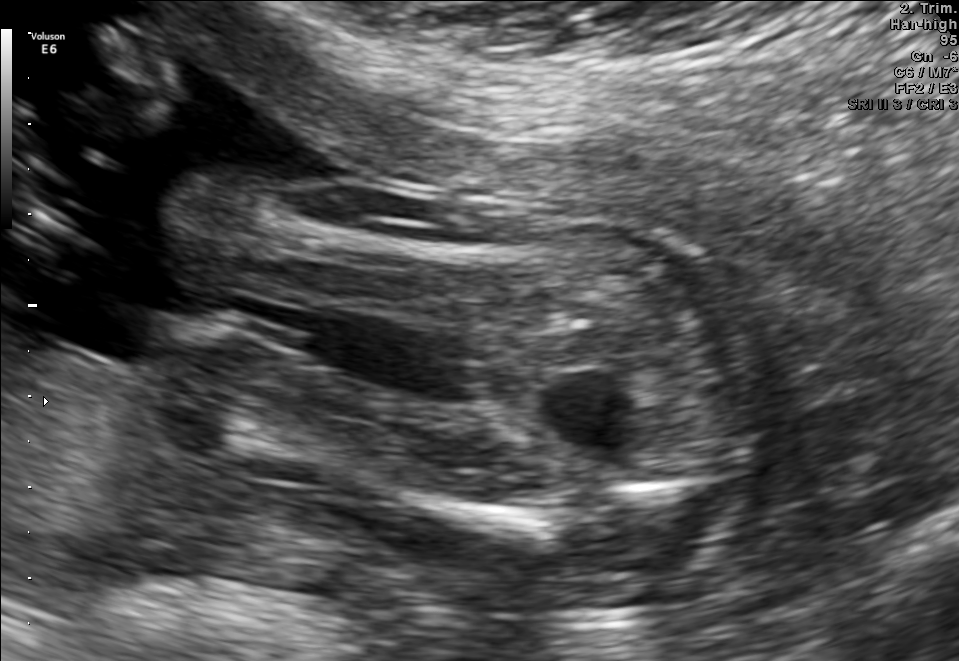
Identify the standard plane in this ultrasound image: fetal abdomen, fetal brain, fetal femur, fetal thorax, maternal cervix, or other. If it's fetal brain and one of the three standard brain planes (trans-thalamic, trans-cerebellum, trans-ventricular), name which.

Fetal femur